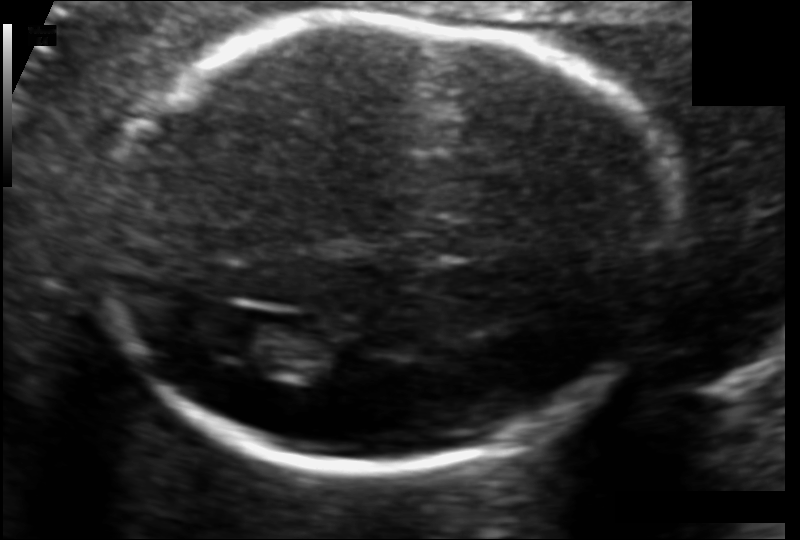
Fetal head ultrasound. Image width: 84.9 mm. Locate the fetal head and, if visible, the cavum septum pellucidum (CSP) and lateral ventricle (LV). Give bounding boxes as [x1,y1,x2,y2].

Head: [100,16,667,470]
Lateral ventricle: [205,314,312,374]